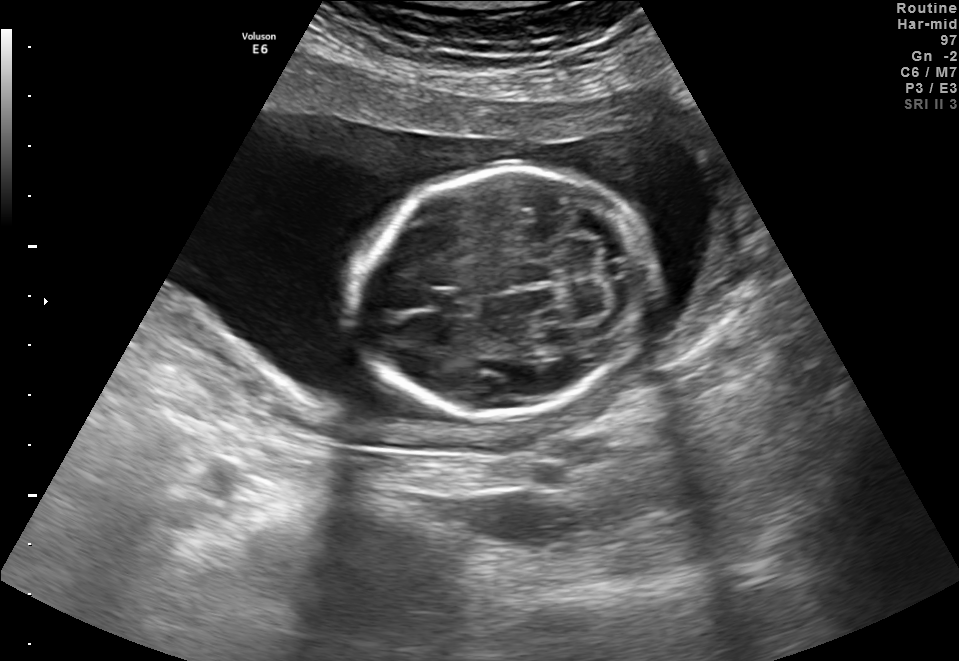
In this fetal brain, trans-cerebellum plane, give the bounding box of the cavum septum pellucidum.

[431,287,477,316]